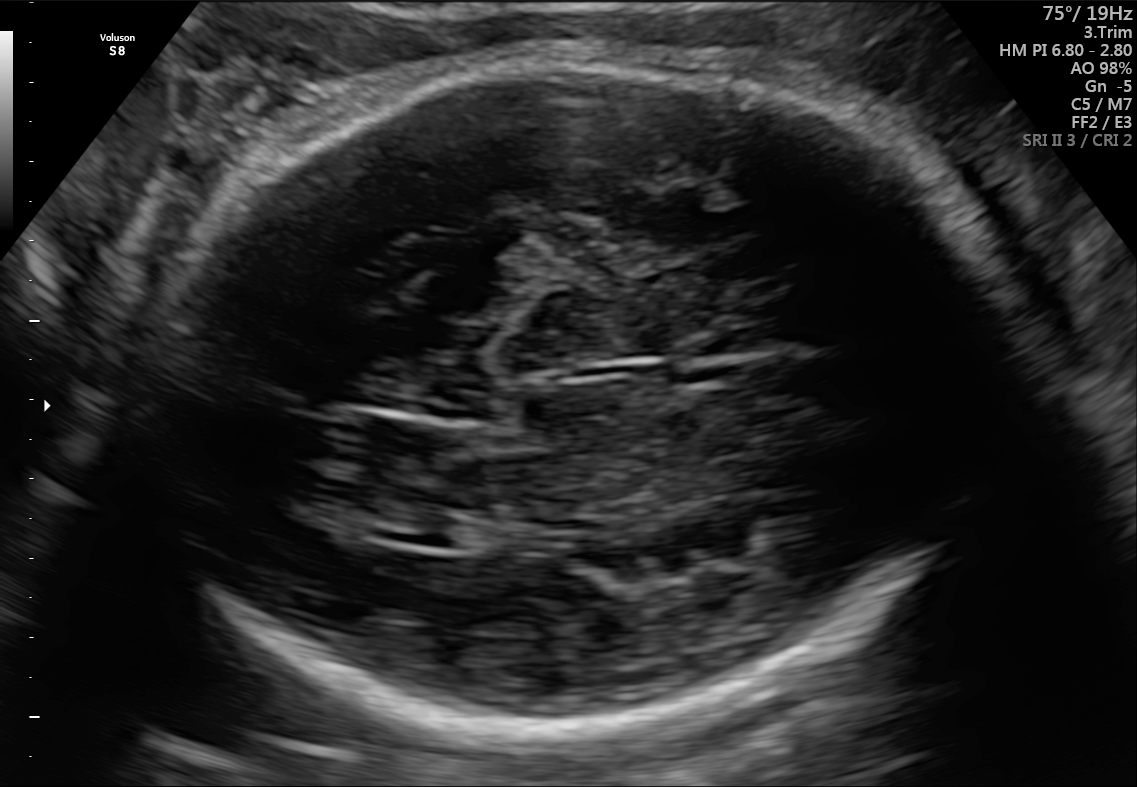
Fetal brain, trans-thalamic plane. Locate the lateral ventricle.

Lateral ventricle: [379,513,458,553]